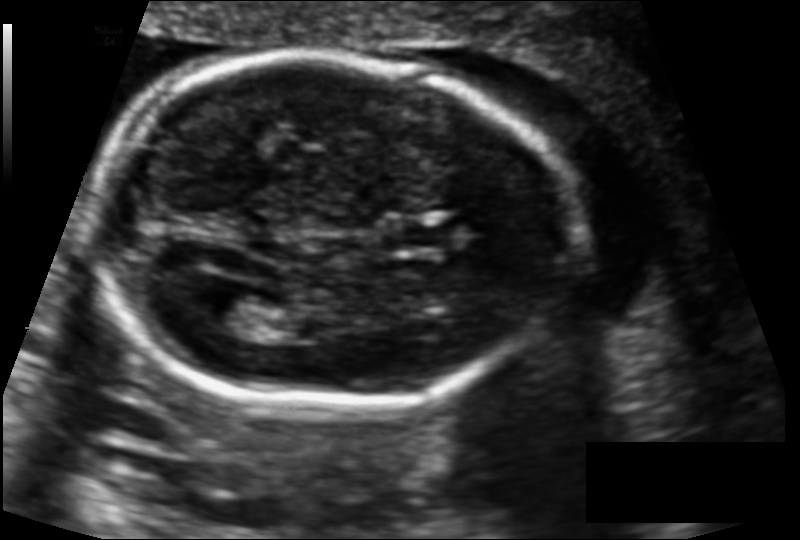
What is the fetal head circumference? Image width is 97.4 mm.

165.6 mm